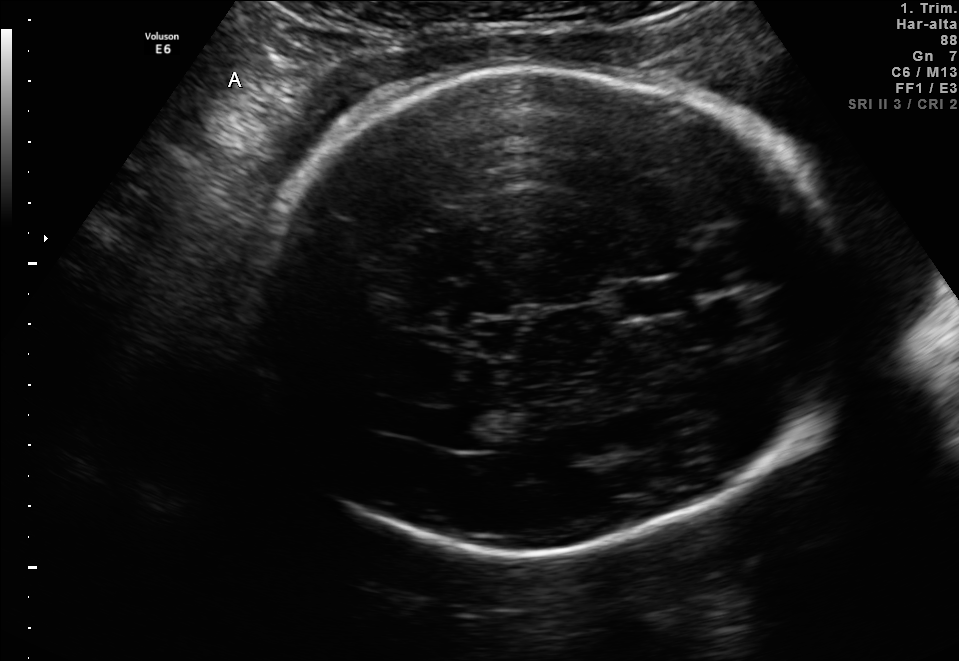
In this fetal brain, trans-thalamic plane, give the bounding box of the fetal head.

[258,64,843,551]